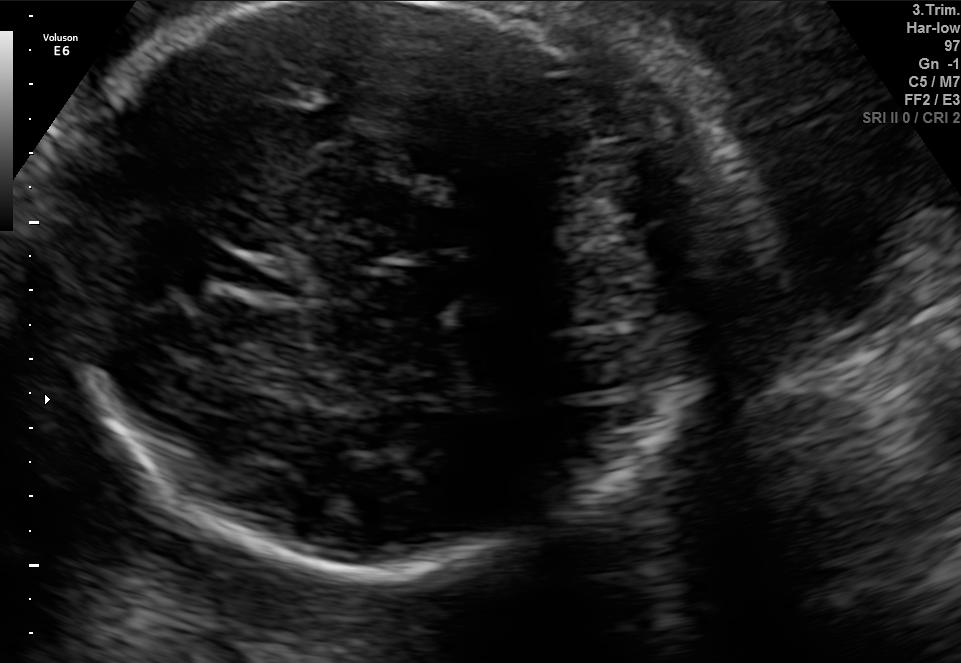
Fetal brain, trans-cerebellum plane. Give [x1,y1,x2,y2] bounding boxes for each visible structure among: fetal head, CSP, LV.

Head: [57,4,687,567]